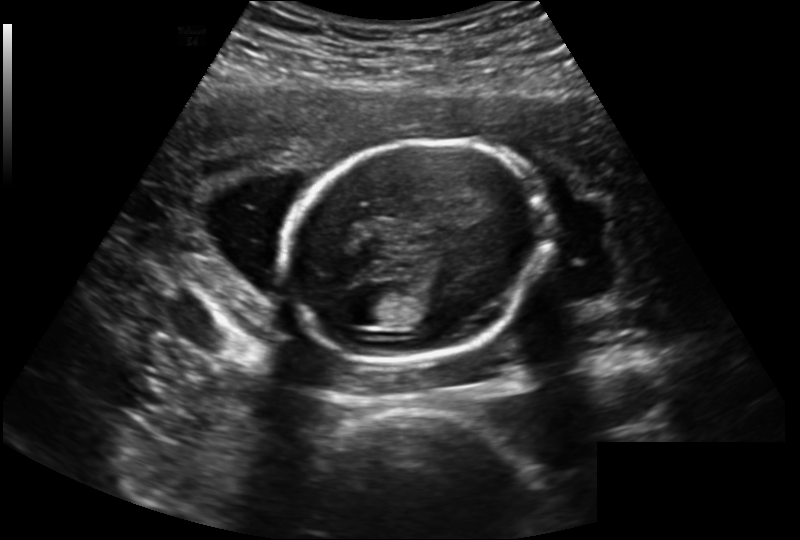
In this fetal head ultrasound, give bounding boxes for the head outline, cavum septum pellucidum (CSP), and lateral ventricle (LV), where visible. Image width: 161.7 mm.

Head: [283,140,551,364]
Lateral ventricle: [332,291,385,327]